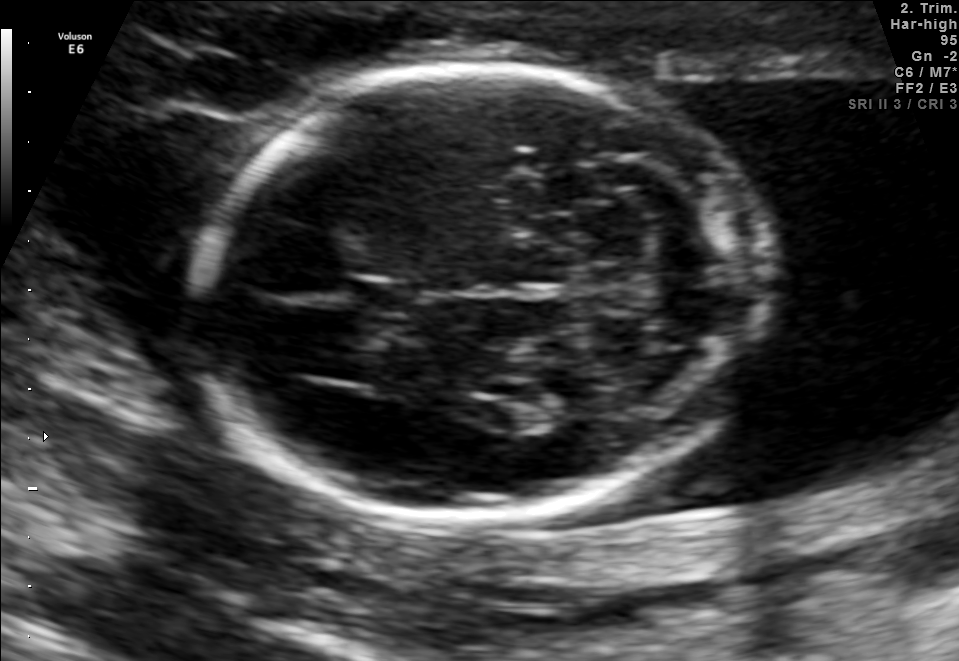
Fetal brain, trans-cerebellum plane. Locate the fetal head and, if visible, the cavum septum pellucidum (CSP) and lateral ventricle (LV). Give bounding boxes as [x1,y1,x2,y2].

Head: [197,67,772,514]
CSP: [355,277,412,317]